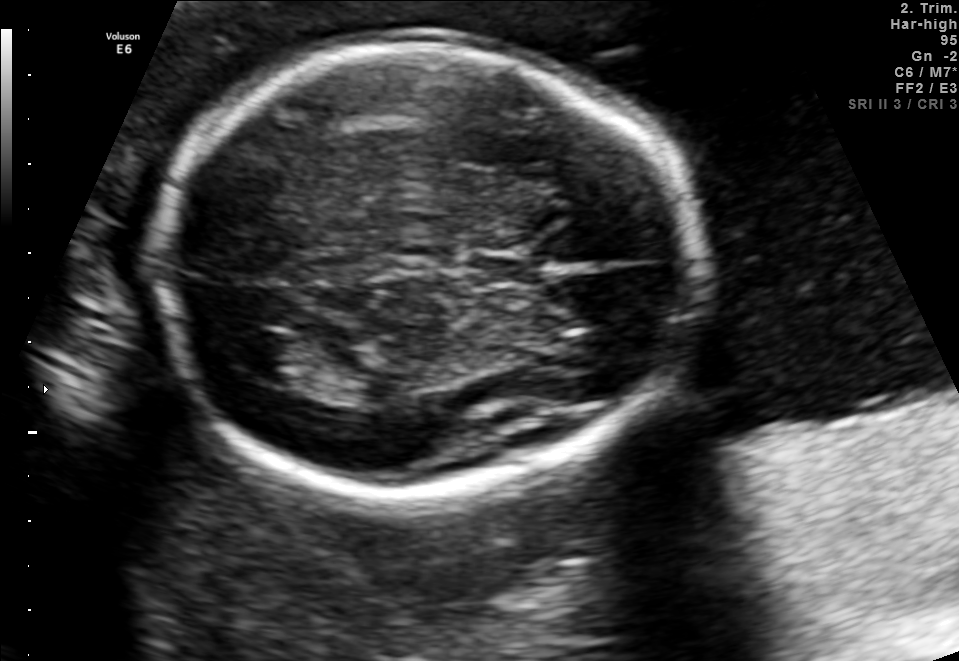
Fetal brain, trans-thalamic plane. Where is the cavum septum pellucidum?

CSP bounding box: [471,252,535,285]